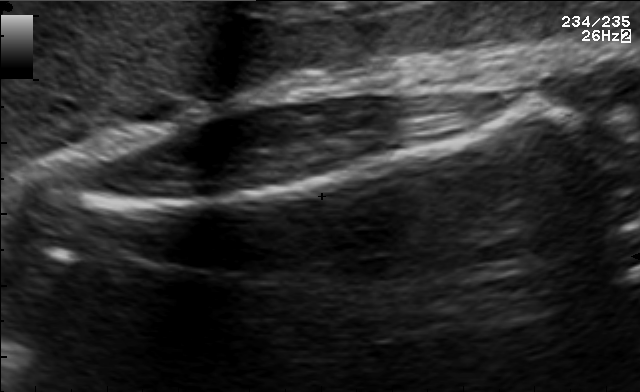
Which standard ultrasound plane is shown: fetal abdomen, fetal brain, fetal femur, fetal thorax, maternal cervix, or other? If it's fetal brain and one of the three standard brain planes (trans-thalamic, trans-cerebellum, trans-ventricular), name which.

Fetal femur